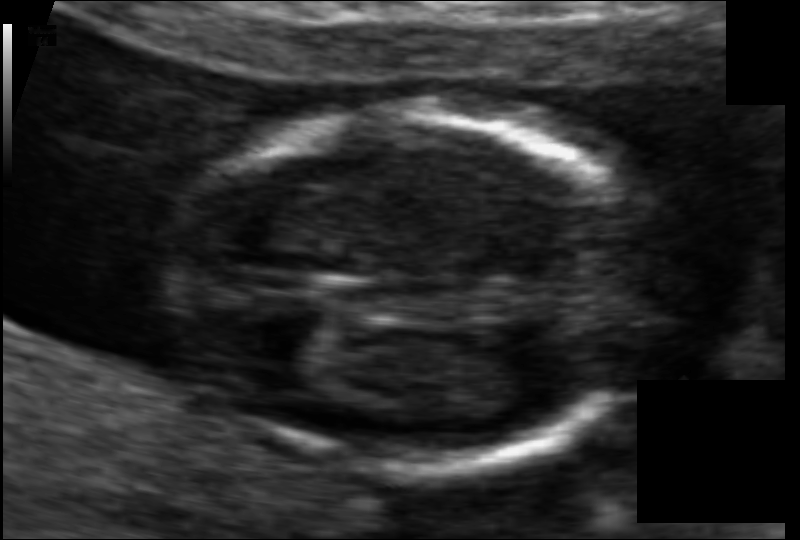
In this fetal head ultrasound, give bounding boxes for the head outline, cavum septum pellucidum (CSP), and lateral ventricle (LV), where visible. Image width: 51.8 mm.

Head: [159,111,651,471]